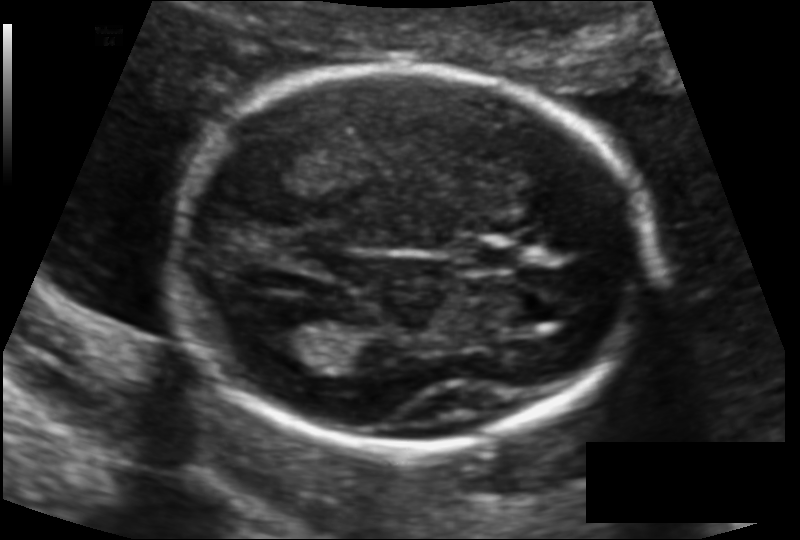
Fetal head ultrasound. Image width: 93.3 mm. Where is the cavum septum pellucidum?

CSP bounding box: [461,240,516,271]